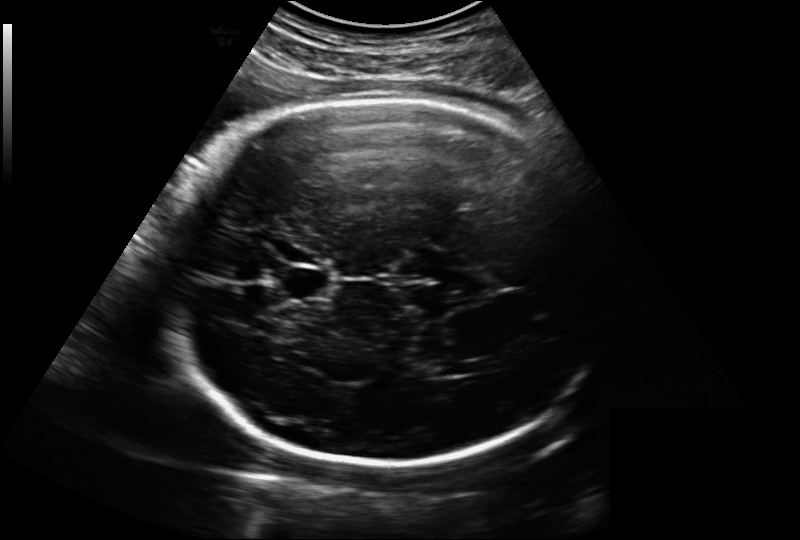
Fetal head ultrasound. Image width: 176.5 mm. Locate the fetal head and, if visible, the cavum septum pellucidum (CSP) and lateral ventricle (LV). Give bounding boxes as [x1,y1,x2,y2].

Head: [156,97,614,464]
CSP: [277,263,335,303]
Lateral ventricle: [433,360,464,377]